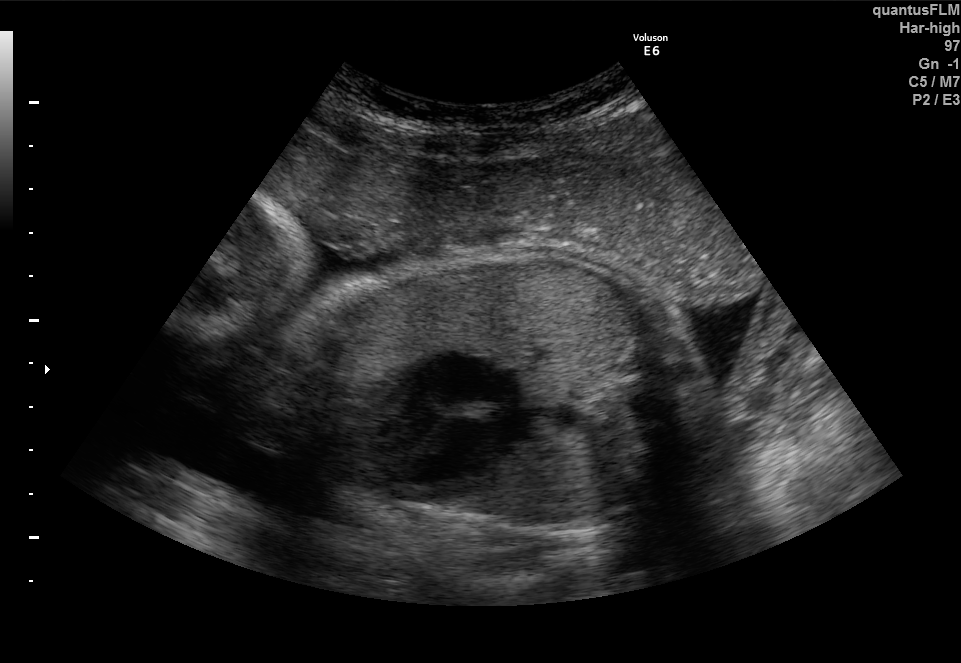
Classify this ultrasound image as one of these — fetal abdomen, fetal brain, fetal femur, fetal thorax, maternal cervix, or other. If it's fetal brain and one of the three standard brain planes (trans-thalamic, trans-cerebellum, trans-ventricular), name which.

Fetal thorax